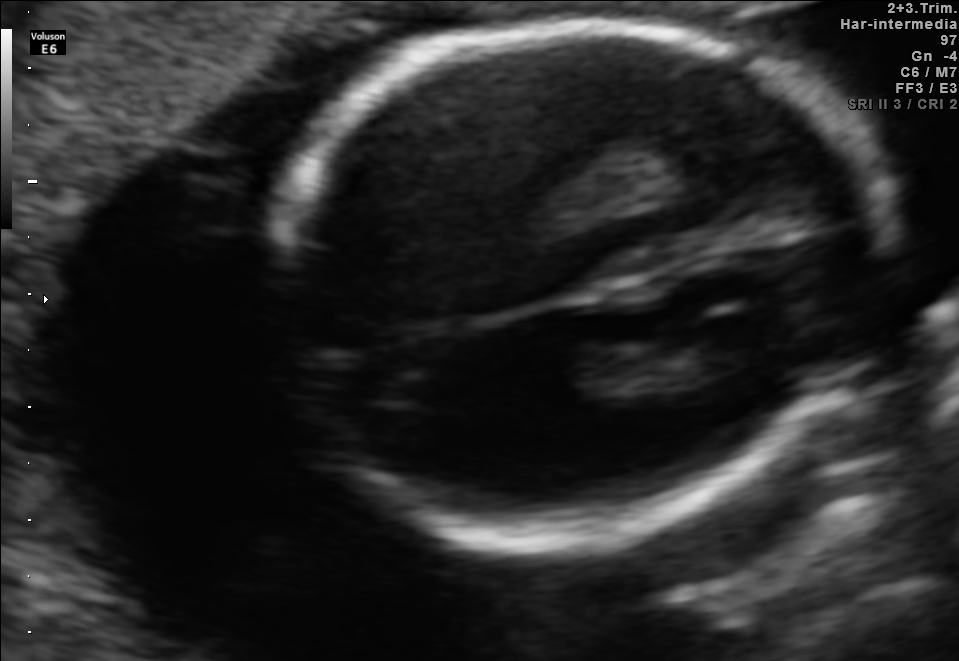
In this fetal brain, trans-thalamic plane, give bounding boxes for the head outline, cavum septum pellucidum (CSP), and lateral ventricle (LV), where visible.

Head: [263,20,874,541]